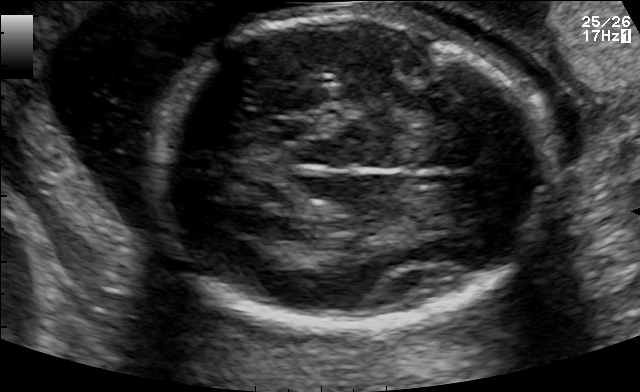
Fetal brain, trans-thalamic plane. Give [x1,y1,x2,y2] bounding boxes for each visible structure among: fetal head, CSP, LV.

Head: [153,18,553,326]